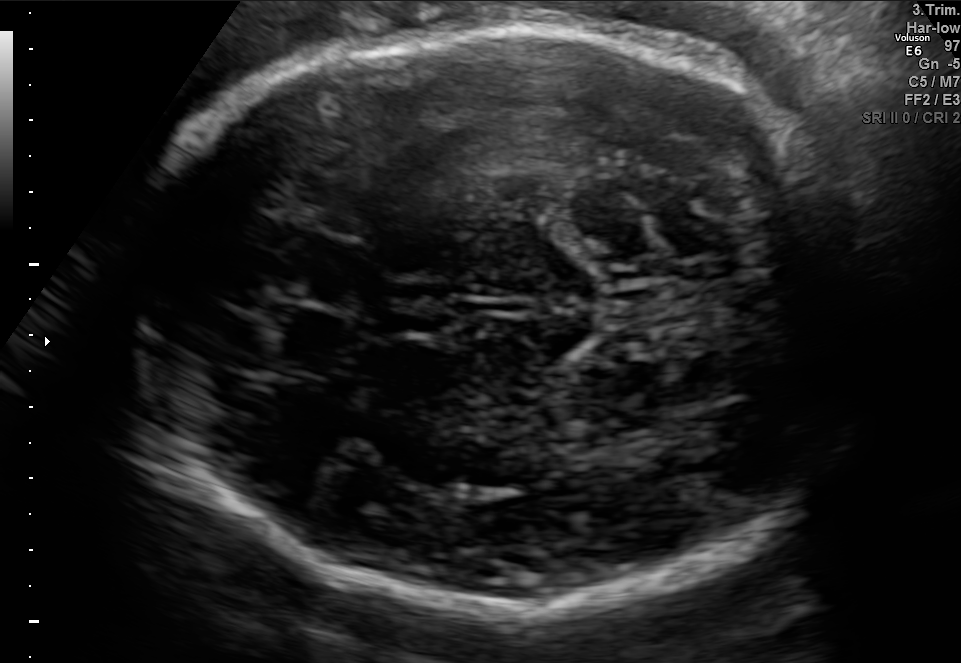
Fetal brain, trans-thalamic plane. Locate the fetal head and, if visible, the cavum septum pellucidum (CSP) and lateral ventricle (LV). Give bounding boxes as [x1,y1,x2,y2].

Head: [126,26,865,617]